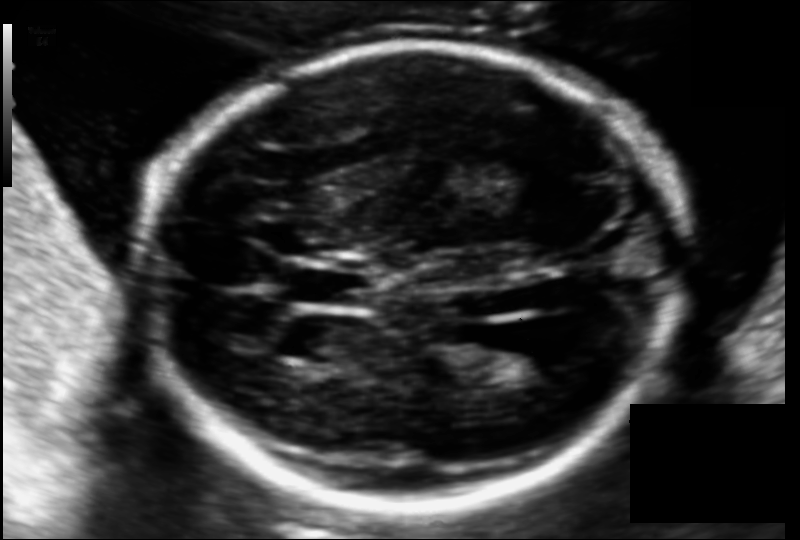
Fetal head ultrasound. Image width: 94.4 mm. Where is the fetal head?

Head bounding box: [143,45,683,508]